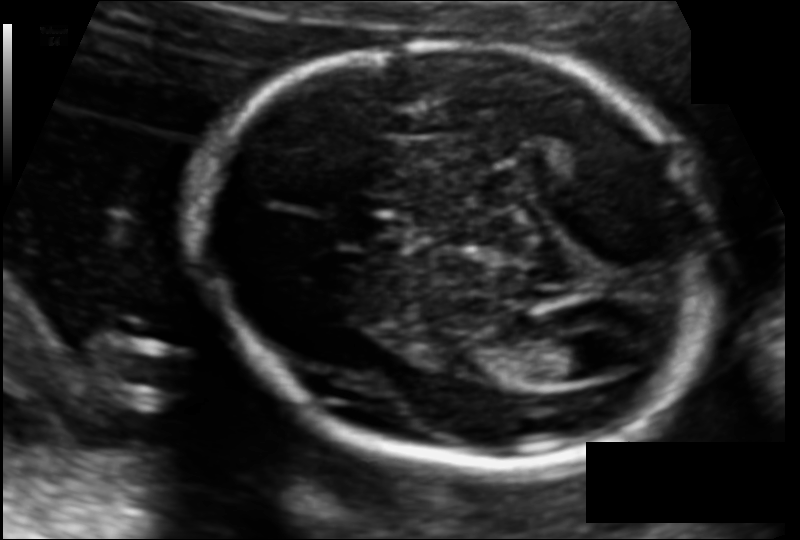
What is the fetal head circumference? Image width is 87.7 mm.

167.8 mm